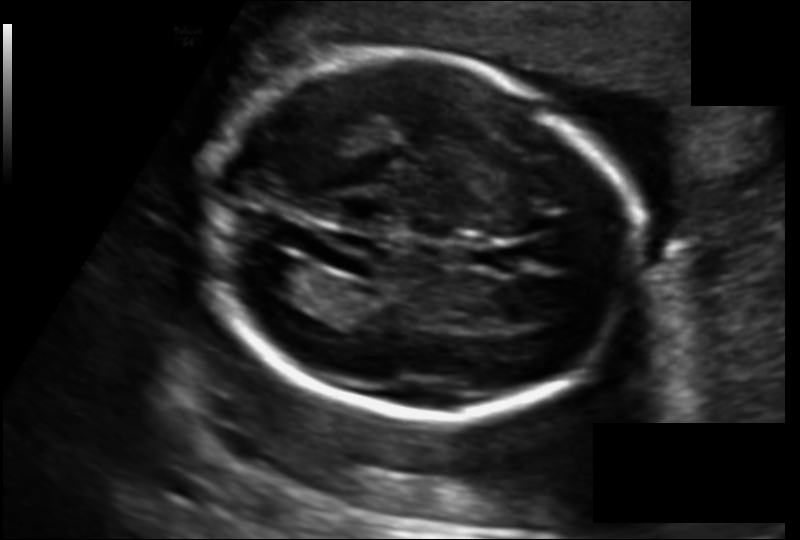
Fetal head ultrasound. Image width: 107.9 mm. Where is the cavum septum pellucidum?

CSP bounding box: [465,242,520,272]